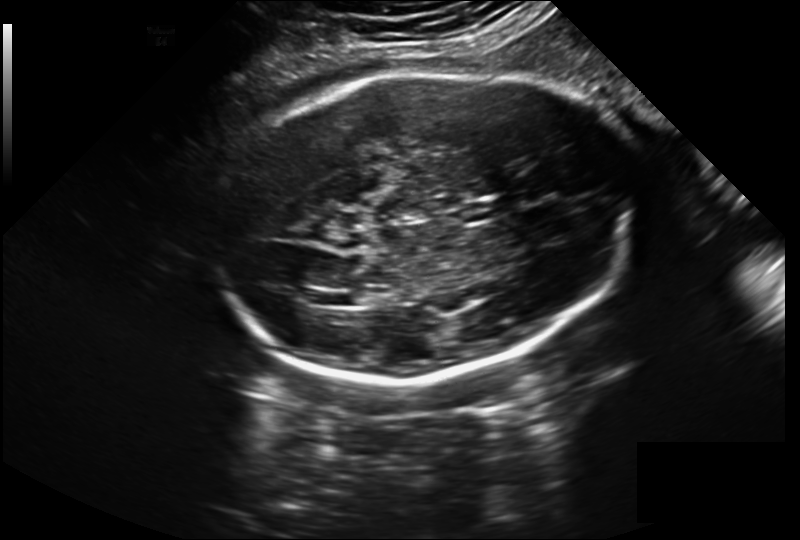
Estimate the fetal head circumference from this 2D ultrasound.

Head circumference: 289.2 mm (image width 194.5 mm).